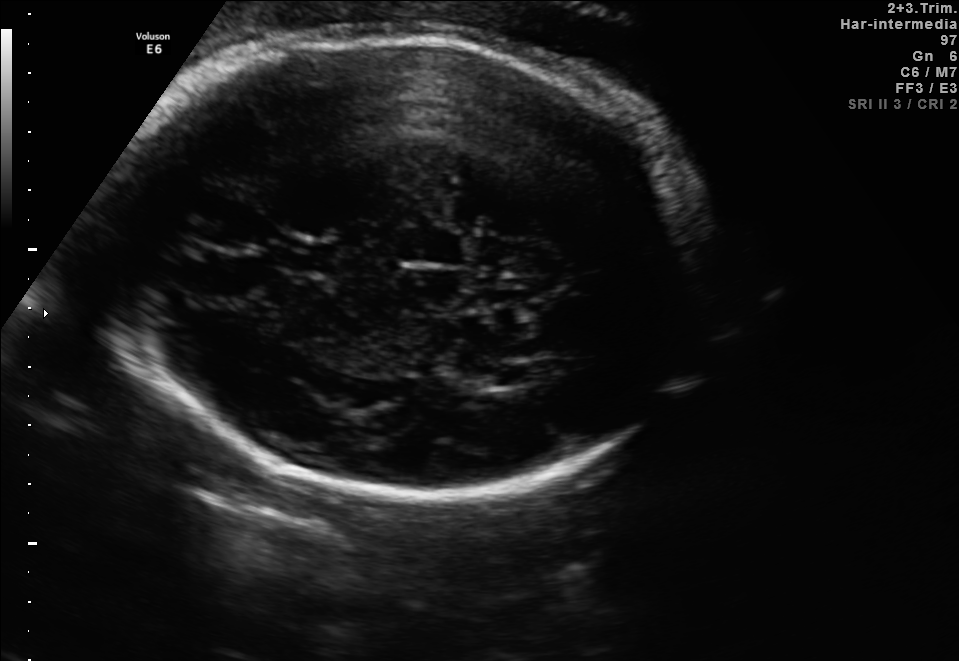
Fetal brain, trans-ventricular plane. Locate the fetal head and, if visible, the cavum septum pellucidum (CSP) and lateral ventricle (LV). Give bounding boxes as [x1,y1,x2,y2].

Head: [101,26,730,507]
CSP: [274,239,338,274]
Lateral ventricle: [493,362,529,388]